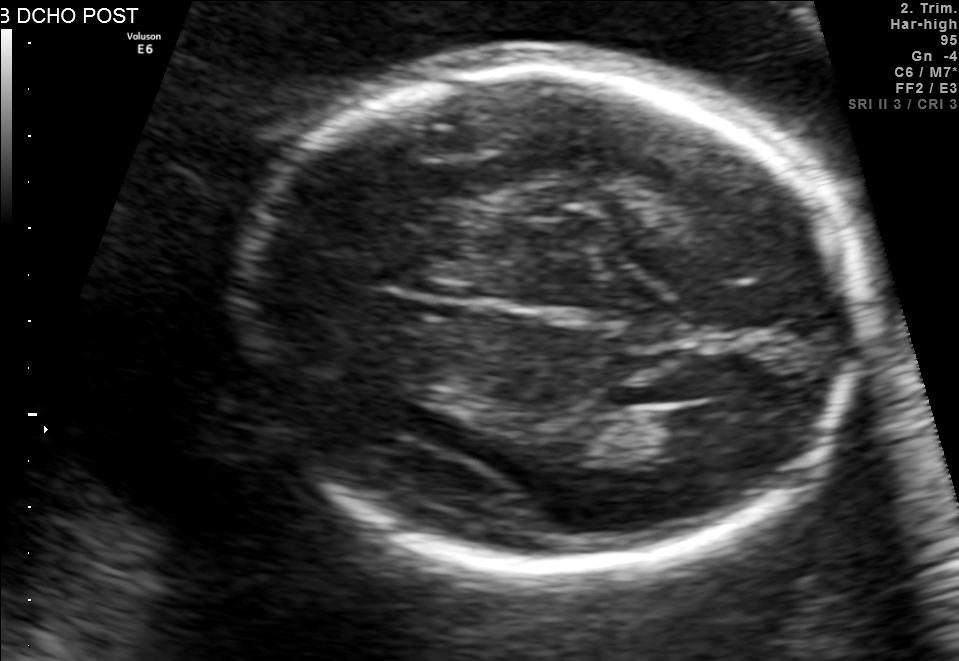
In this fetal brain, trans-thalamic plane, give the bounding box of the fetal head.

[239,66,856,573]